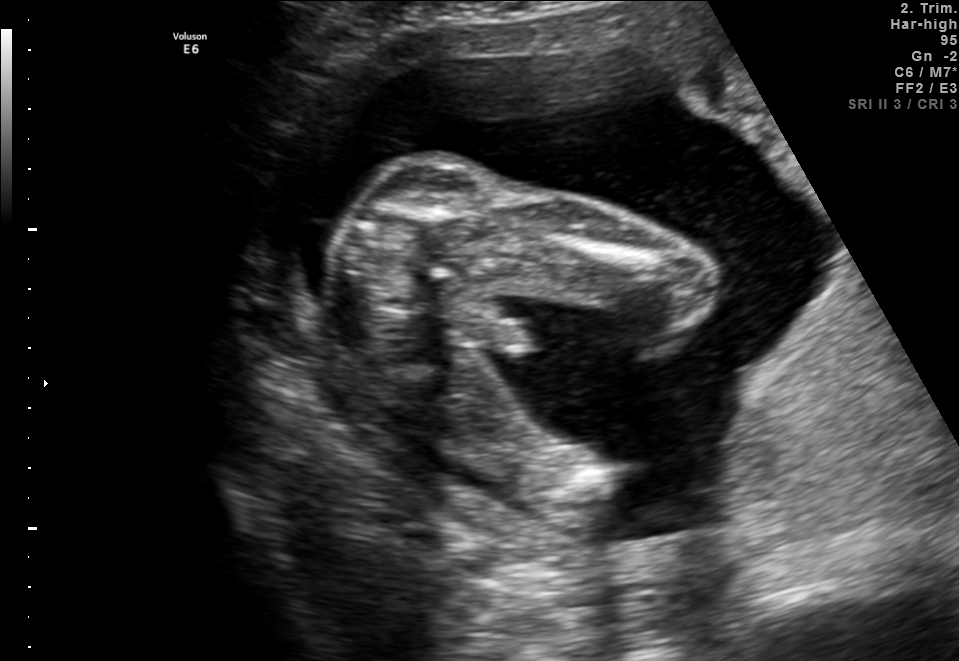
Which standard ultrasound plane is shown: fetal abdomen, fetal brain, fetal femur, fetal thorax, maternal cervix, or other? If it's fetal brain and one of the three standard brain planes (trans-thalamic, trans-cerebellum, trans-ventricular), name which.

Other